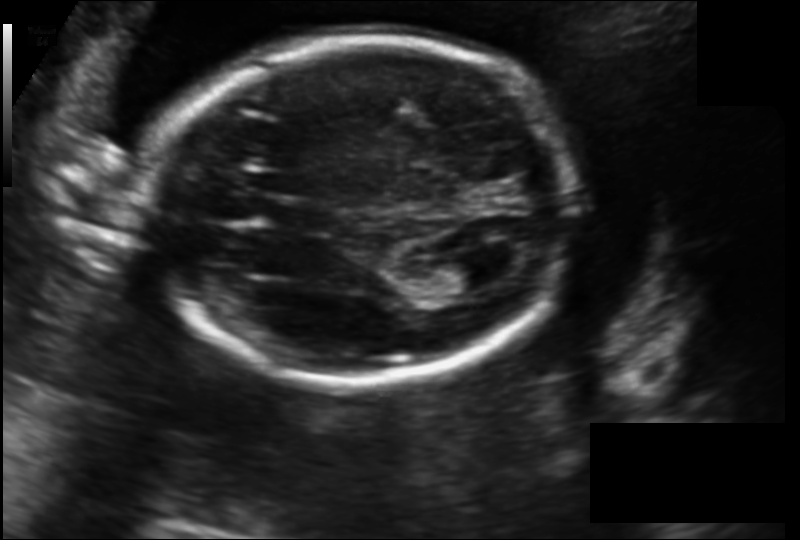
Fetal head ultrasound. Image width: 121.4 mm. Give [x1,y1,x2,y2] bounding boxes for each visible structure among: fetal head, CSP, LV.

Head: [147,38,573,381]
Lateral ventricle: [431,250,506,299]